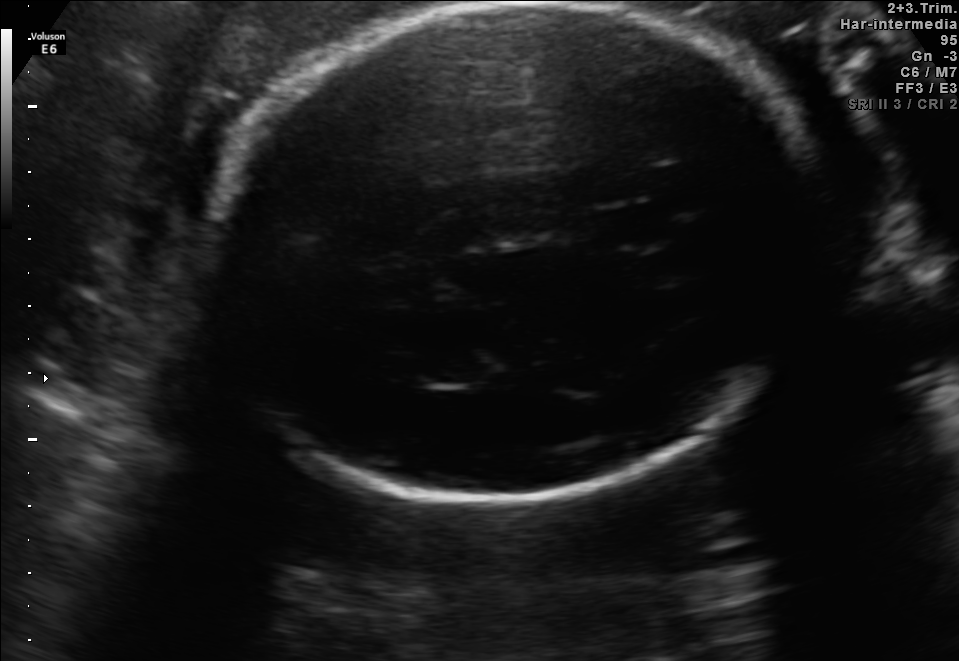
In this fetal brain, trans-thalamic plane, give the bounding box of the cavum septum pellucidum.

[589,202,663,249]